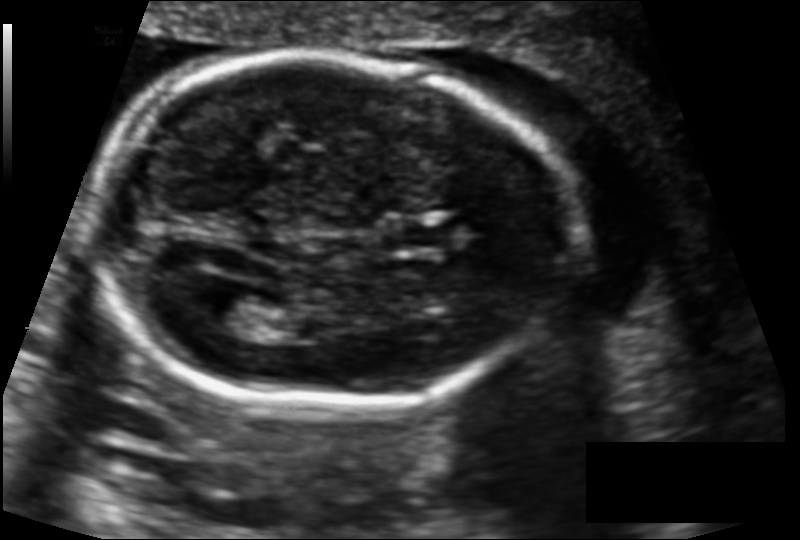
Fetal head ultrasound. Image width: 97.4 mm. Where is the cavum septum pellucidum?

CSP bounding box: [382,218,452,251]